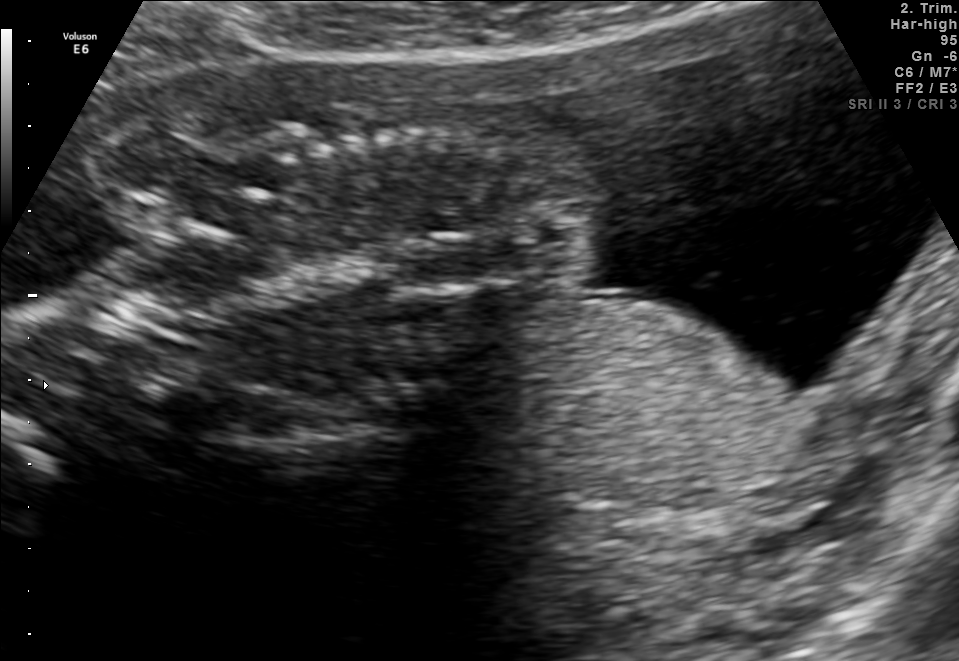
Identify the standard plane in this ultrasound image: fetal abdomen, fetal brain, fetal femur, fetal thorax, maternal cervix, or other. If it's fetal brain and one of the three standard brain planes (trans-thalamic, trans-cerebellum, trans-ventricular), name which.

Other